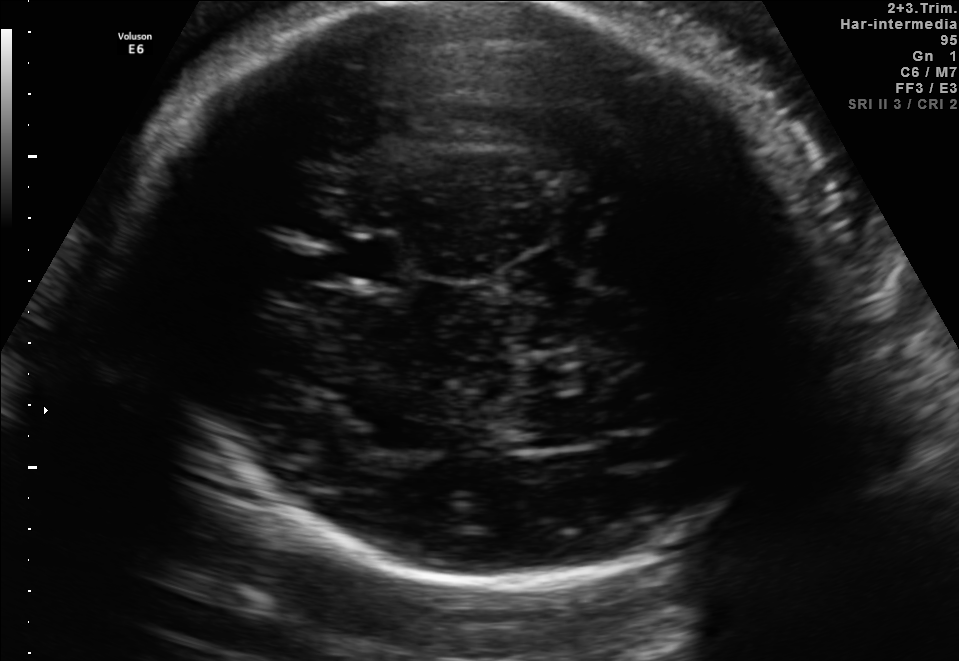
In this fetal brain, trans-thalamic plane, give the bounding box of the cavum septum pellucidum.

[325,233,403,287]